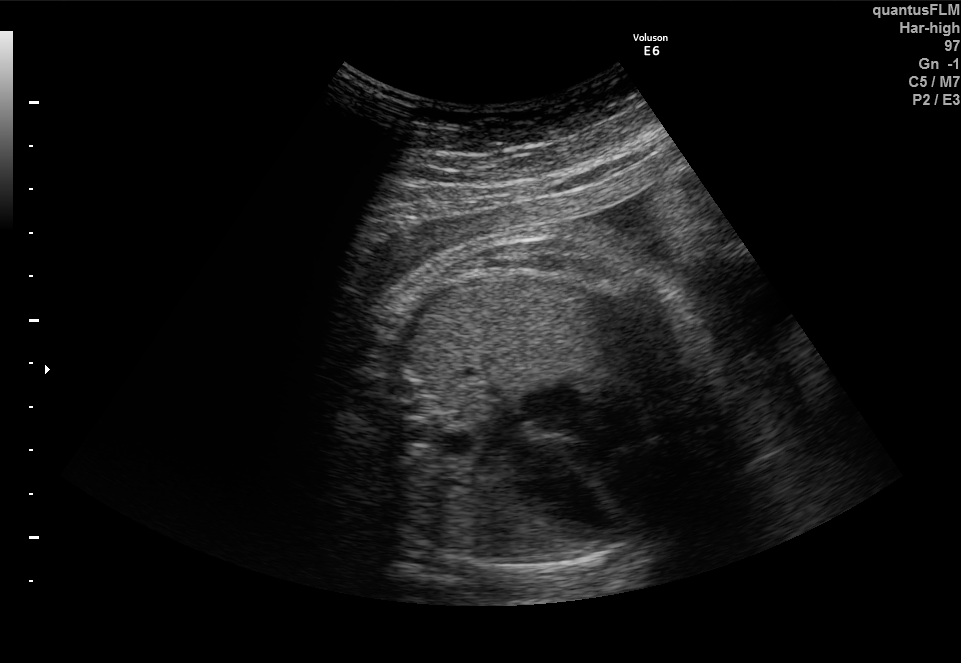
Classify this ultrasound image as one of these — fetal abdomen, fetal brain, fetal femur, fetal thorax, maternal cervix, or other. If it's fetal brain and one of the three standard brain planes (trans-thalamic, trans-cerebellum, trans-ventricular), name which.

Fetal thorax